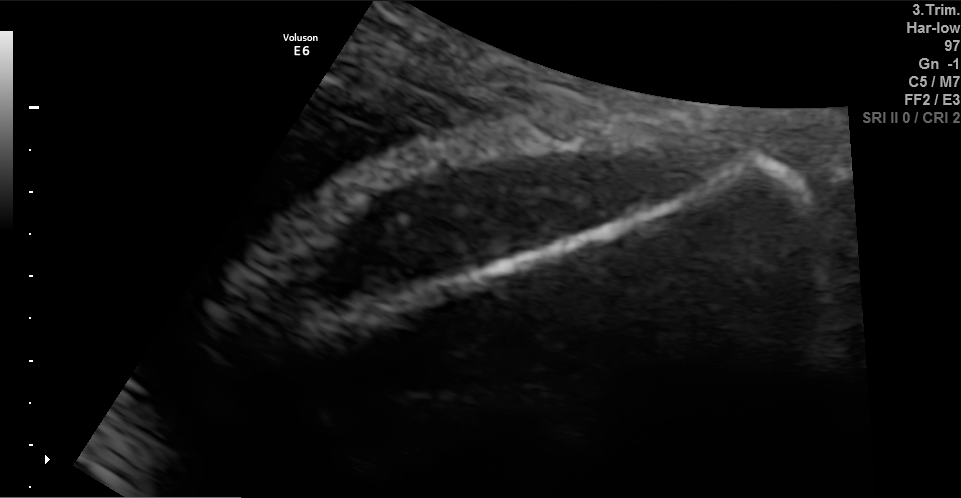
This is a 2D ultrasound frame. Does it show fetal abdomen, fetal brain, fetal femur, fetal thorax, maternal cervix, or other? If it's fetal brain and one of the three standard brain planes (trans-thalamic, trans-cerebellum, trans-ventricular), name which.

Fetal femur